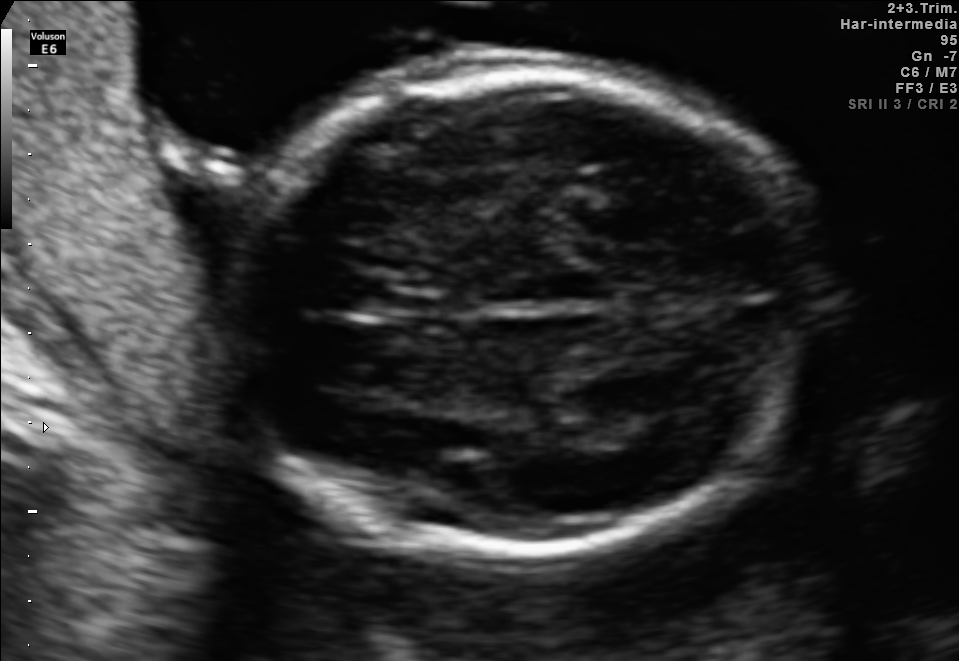
Fetal brain, trans-thalamic plane. Give [x1,y1,x2,y2] bounding boxes for each visible structure among: fetal head, CSP, LV.

Head: [209,74,800,555]